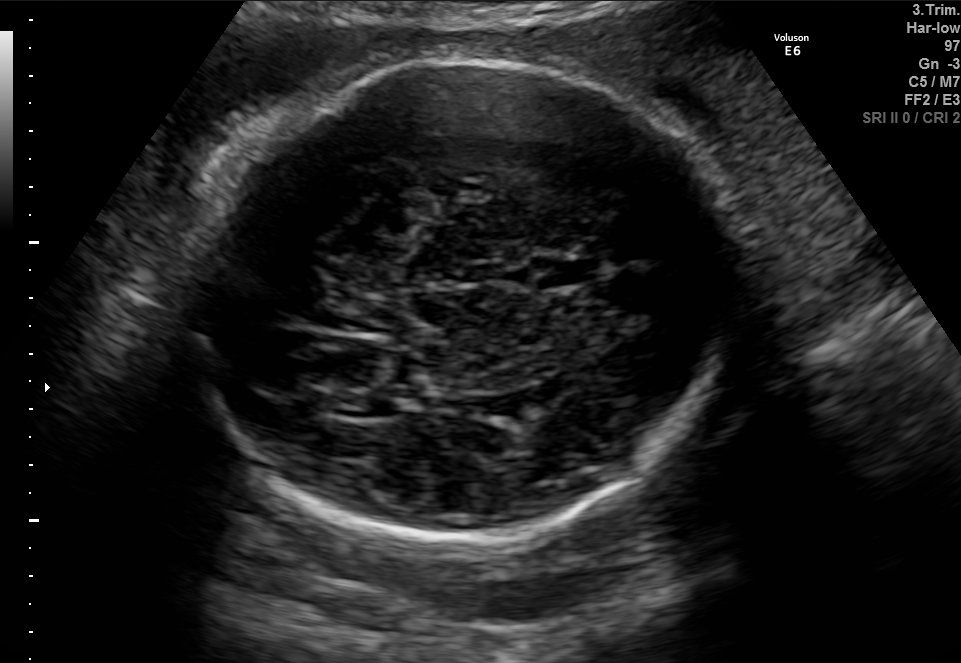
Fetal brain, trans-thalamic plane. Give [x1,y1,x2,y2] bounding boxes for each visible structure among: fetal head, CSP, LV.

Head: [181,57,746,548]
CSP: [538,257,597,289]
Lateral ventricle: [334,396,393,419]